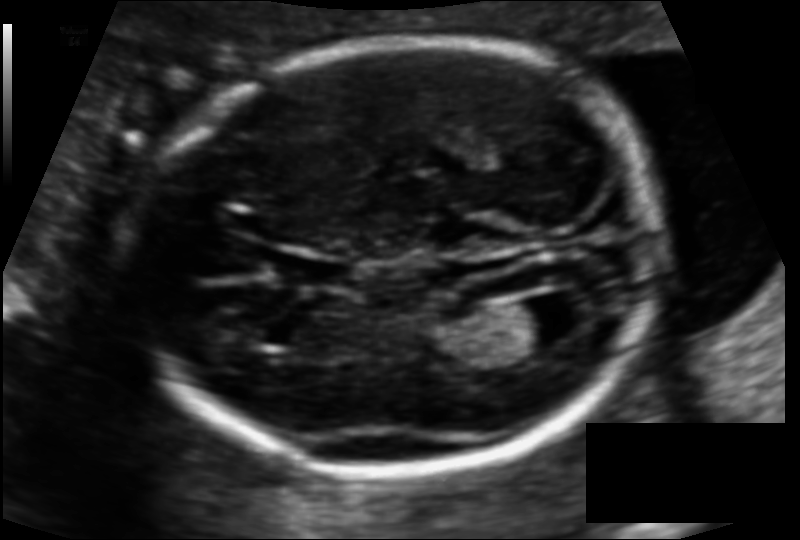
In this fetal head ultrasound, give the bounding box of the lateral ventricle. Image width: 88.1 mm.

[502,288,585,354]